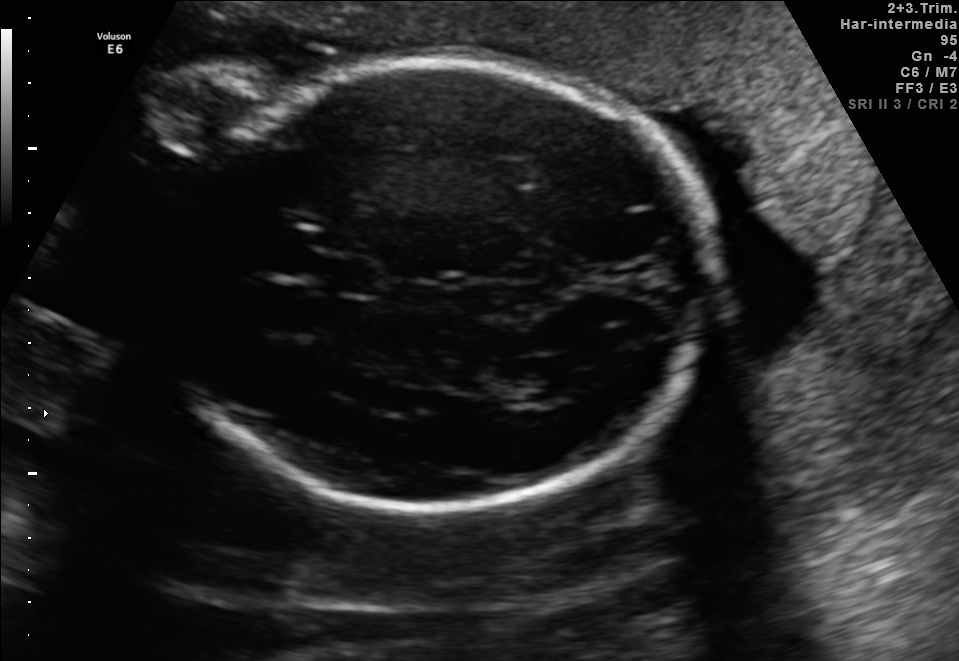
In this fetal brain, trans-ventricular plane, give bounding boxes for the head outline, cavum septum pellucidum (CSP), and lateral ventricle (LV), where visible.

Head: [161,55,724,516]
CSP: [322,261,380,295]